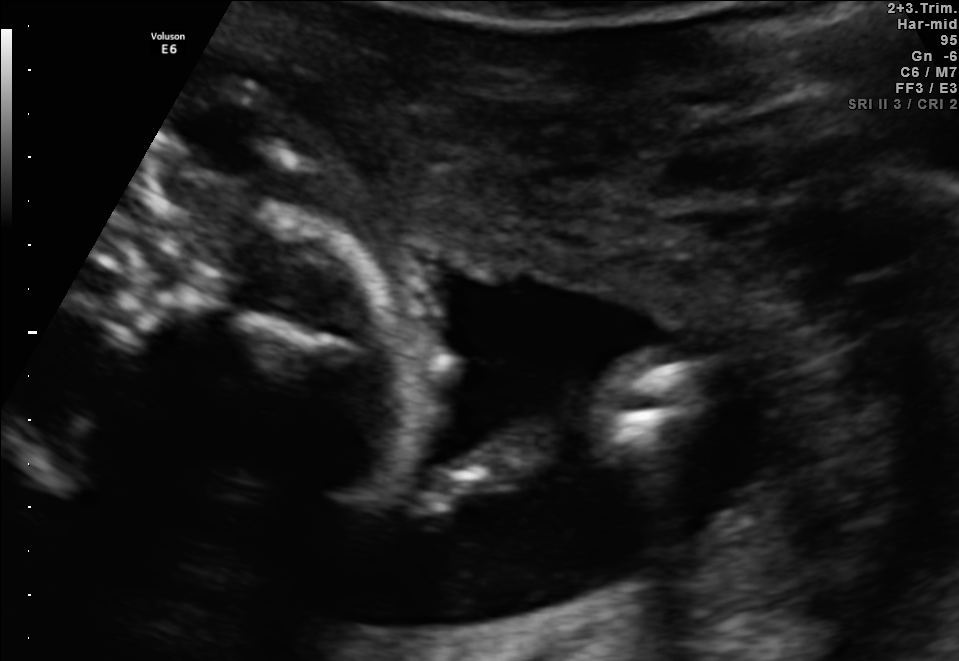
Identify the standard plane in this ultrasound image: fetal abdomen, fetal brain, fetal femur, fetal thorax, maternal cervix, or other. If it's fetal brain and one of the three standard brain planes (trans-thalamic, trans-cerebellum, trans-ventricular), name which.

Other